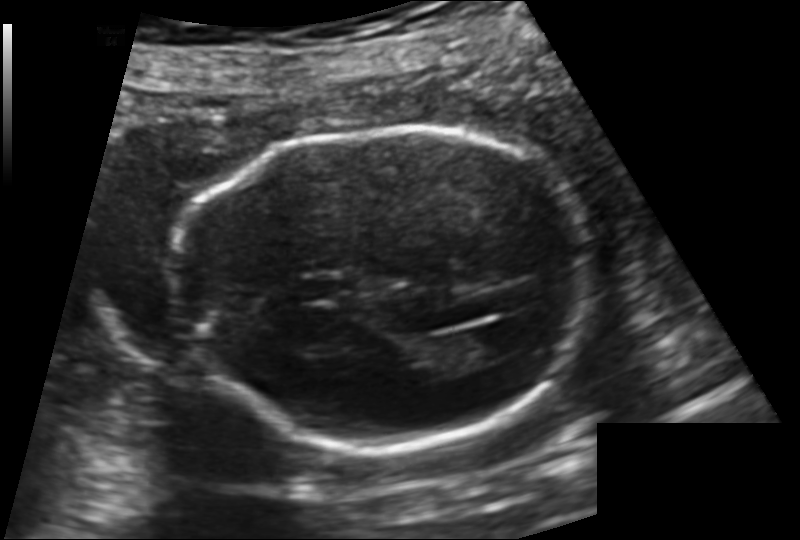
In this fetal head ultrasound, give the bounding box of the fetal head. Image width: 115.3 mm.

[178,131,592,449]